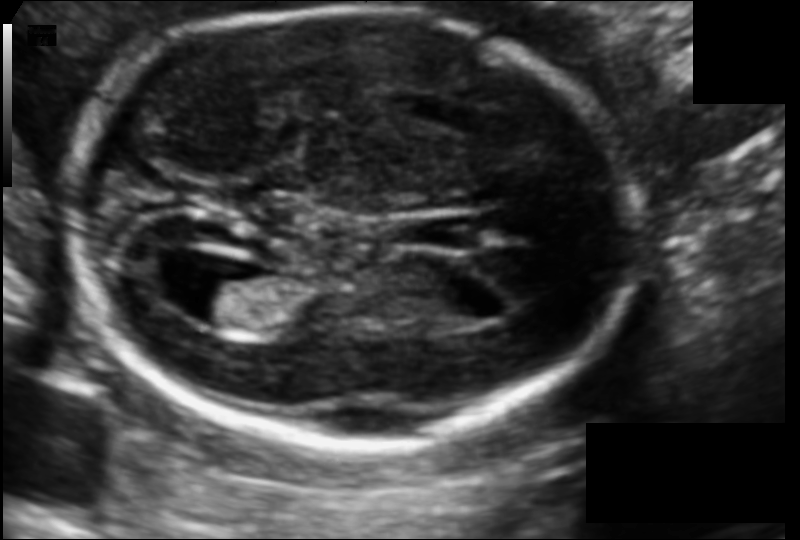
Fetal head ultrasound. Image width: 83.9 mm. Locate the fetal head and, if visible, the cavum septum pellucidum (CSP) and lateral ventricle (LV). Give bounding boxes as [x1,y1,x2,y2].

Head: [69,6,631,448]
CSP: [421,216,479,250]
Lateral ventricle: [174,266,269,333]